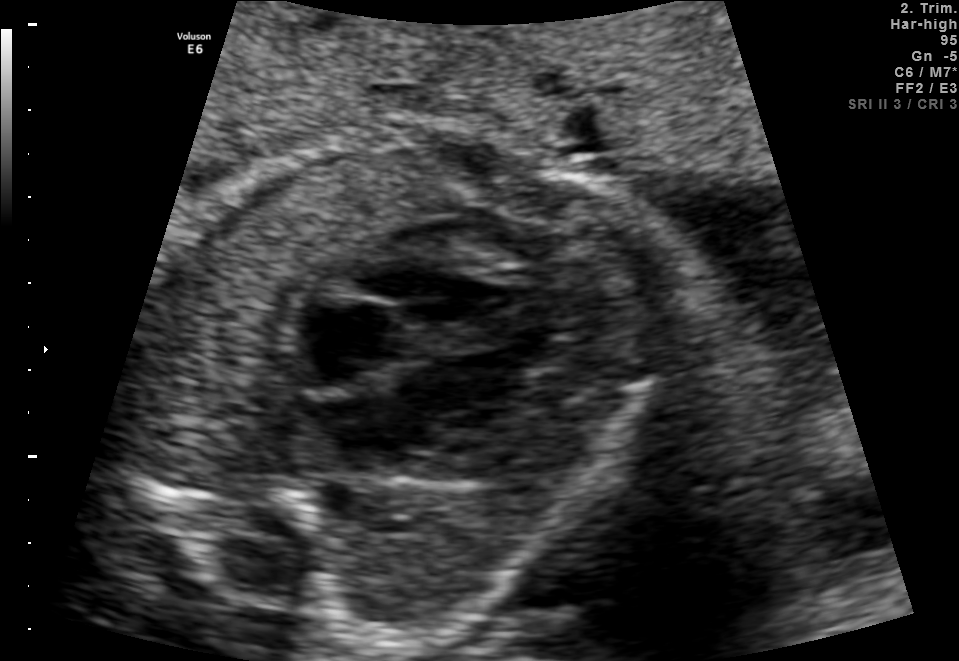
Identify the standard plane in this ultrasound image: fetal abdomen, fetal brain, fetal femur, fetal thorax, maternal cervix, or other. If it's fetal brain and one of the three standard brain planes (trans-thalamic, trans-cerebellum, trans-ventricular), name which.

Fetal thorax